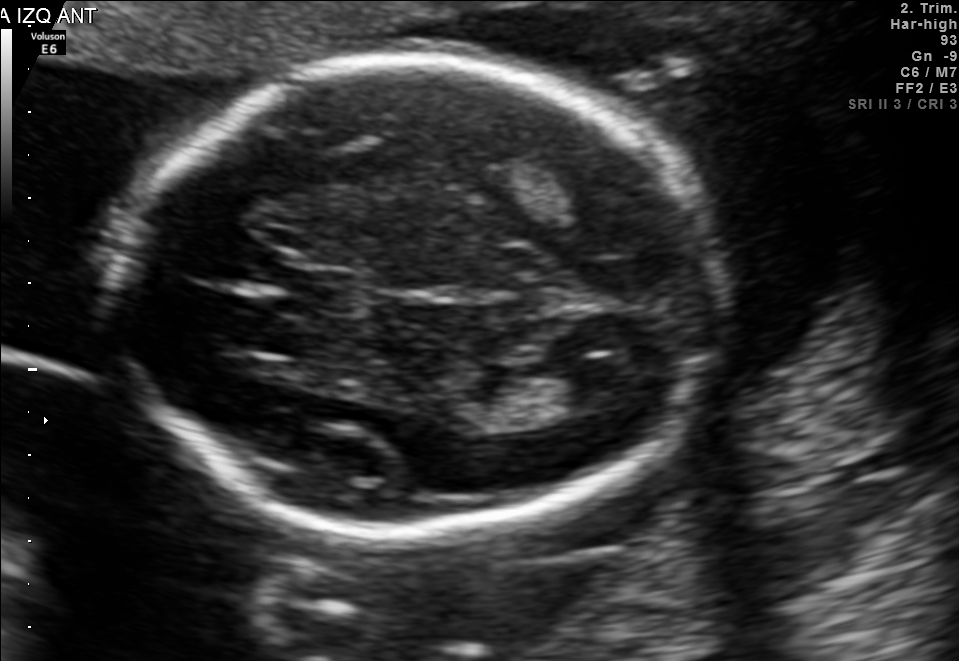
In this fetal brain, trans-thalamic plane, give bounding boxes for the head outline, cavum septum pellucidum (CSP), and lateral ventricle (LV), where visible.

Head: [110,61,711,528]
CSP: [282,269,352,313]
Lateral ventricle: [529,349,631,425]